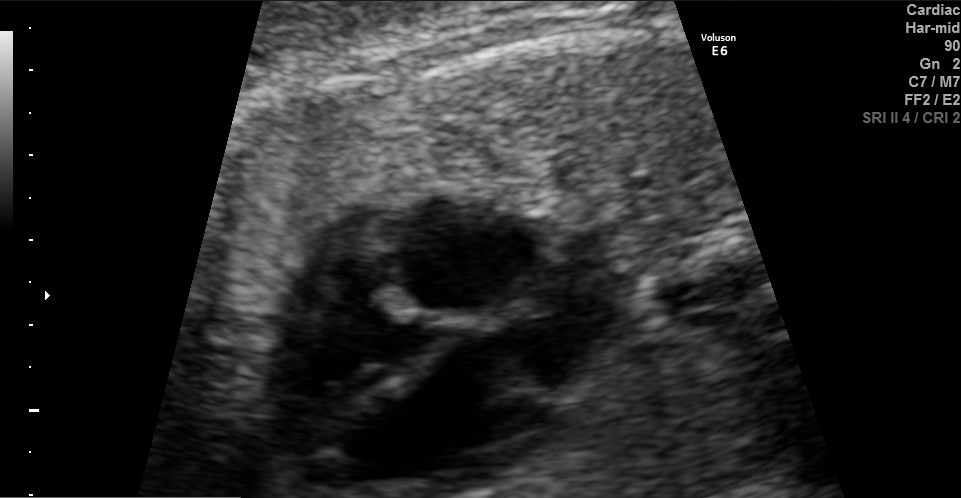
Identify the standard plane in this ultrasound image: fetal abdomen, fetal brain, fetal femur, fetal thorax, maternal cervix, or other. If it's fetal brain and one of the three standard brain planes (trans-thalamic, trans-cerebellum, trans-ventricular), name which.

Fetal thorax